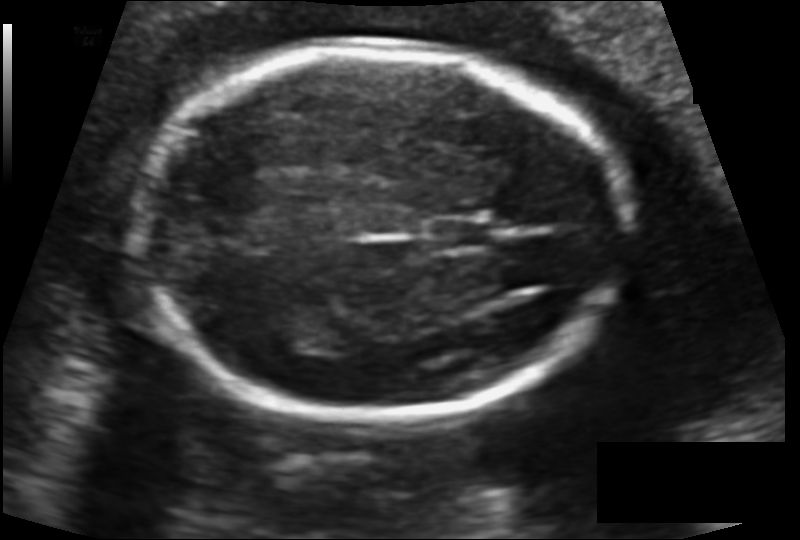
Estimate the fetal head circumference from this 2D ultrasound. Image width: 98.1 mm.

Head circumference: 171.8 mm.